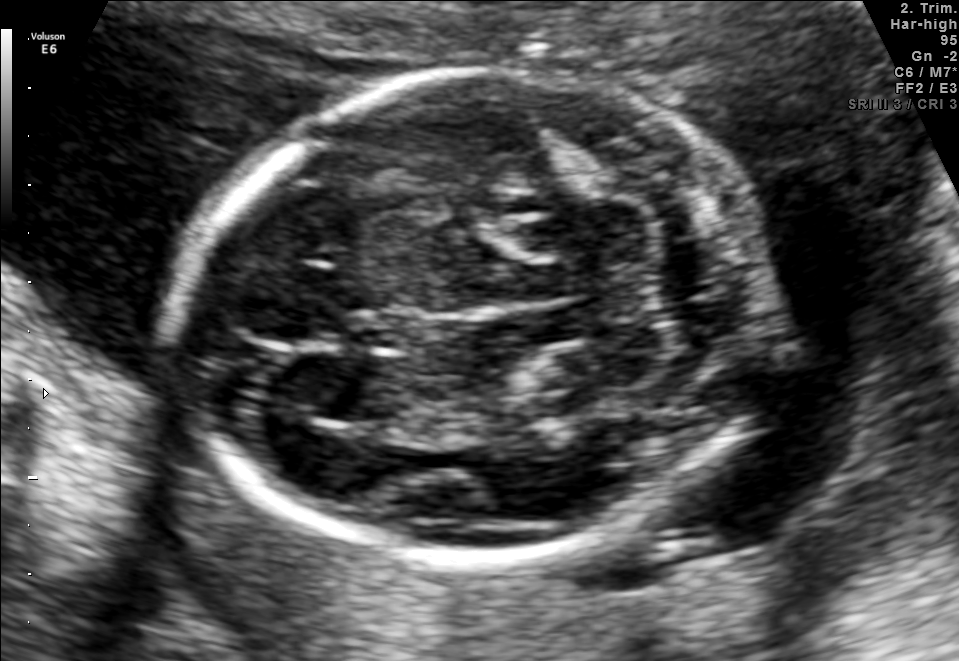
Fetal brain, trans-cerebellum plane. Where is the fetal head?

Head bounding box: [178,70,761,571]